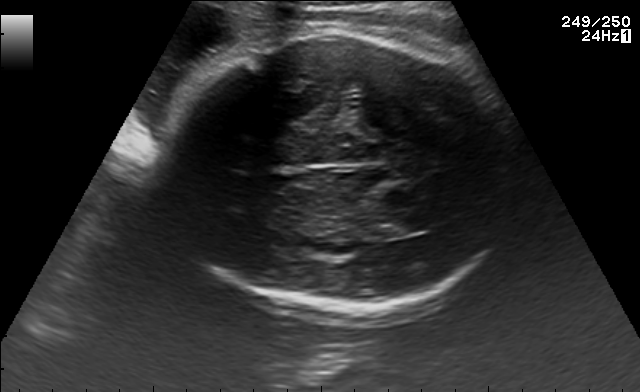
Fetal brain, trans-thalamic plane. Locate the fetal head and, if visible, the cavum septum pellucidum (CSP) and lateral ventricle (LV). Give bounding boxes as [x1,y1,x2,y2].

Head: [162,34,521,308]
Lateral ventricle: [370,211,426,241]